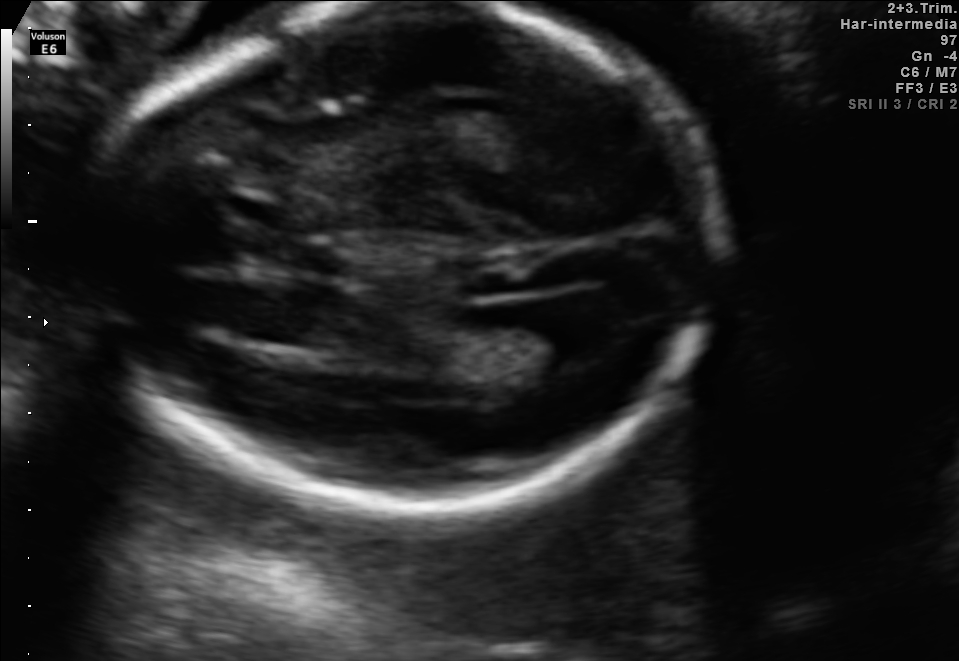
In this fetal brain, trans-ventricular plane, give the bounding box of the lateral ventricle.

[505,286,623,380]